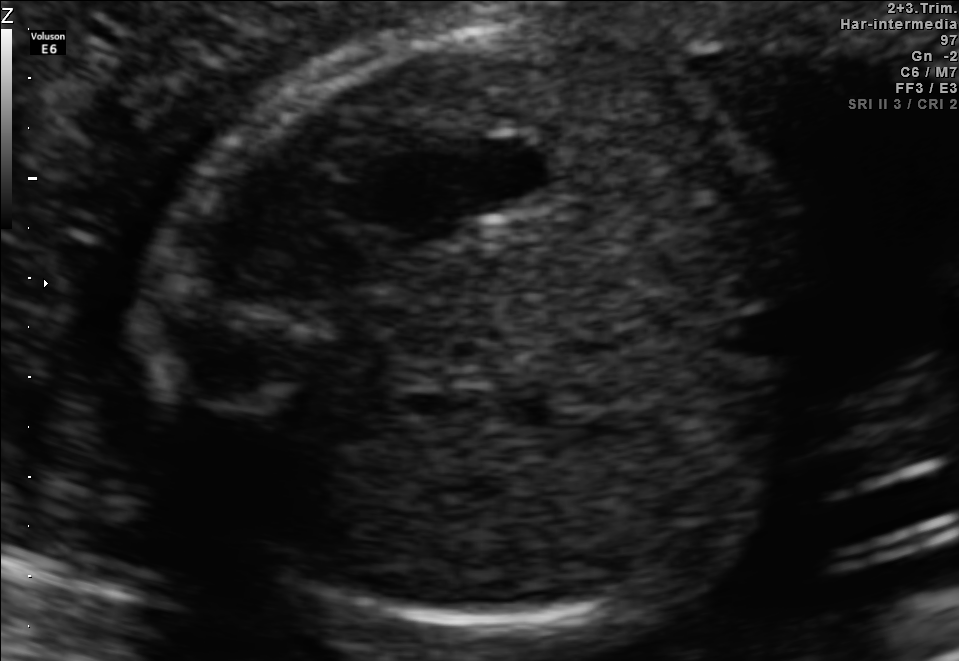
Classify this ultrasound image as one of these — fetal abdomen, fetal brain, fetal femur, fetal thorax, maternal cervix, or other. If it's fetal brain and one of the three standard brain planes (trans-thalamic, trans-cerebellum, trans-ventricular), name which.

Fetal abdomen